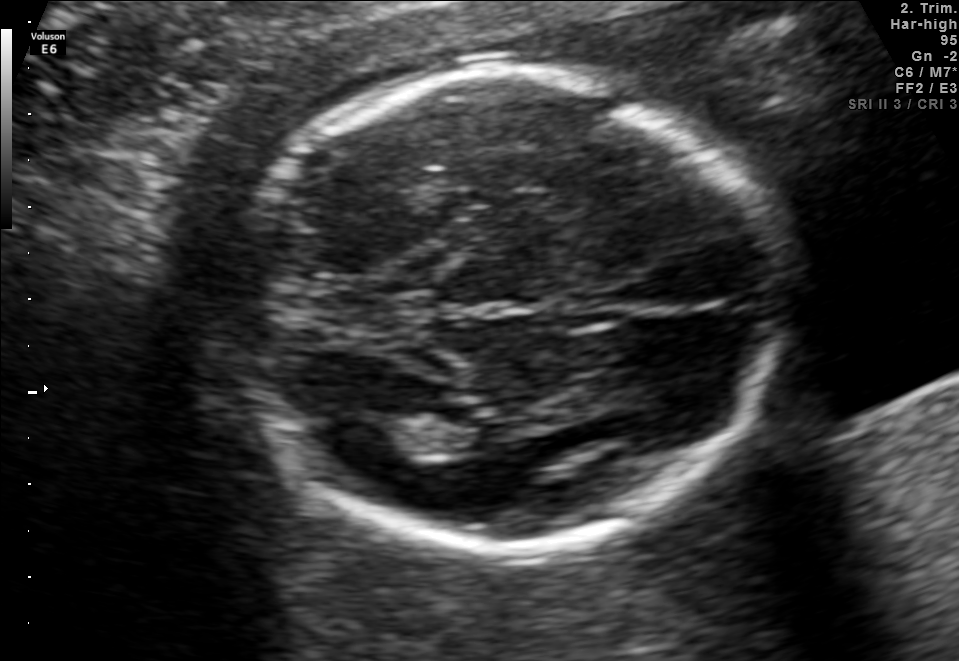
In this fetal brain, trans-thalamic plane, give the bounding box of the lateral ventricle.

[329,415,428,464]